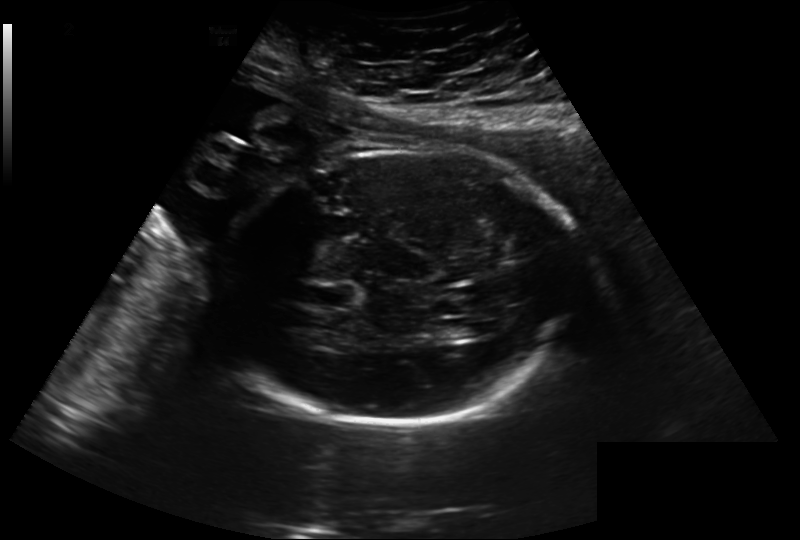
From this fetal ultrasound, estimate the head circumference (image width 208.3 mm).

Head circumference: 269.0 mm.